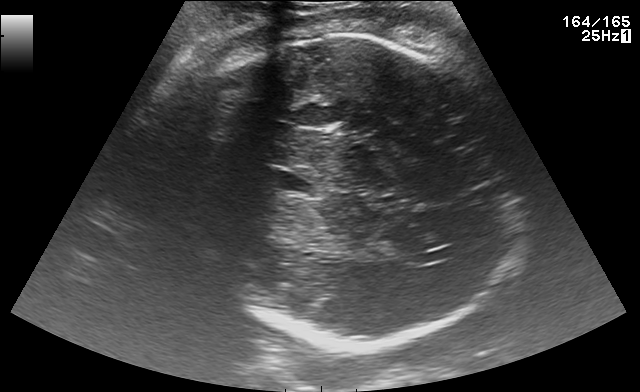
Fetal brain, trans-thalamic plane. Locate the cavum septum pellucidum.

CSP: [276,169,313,193]